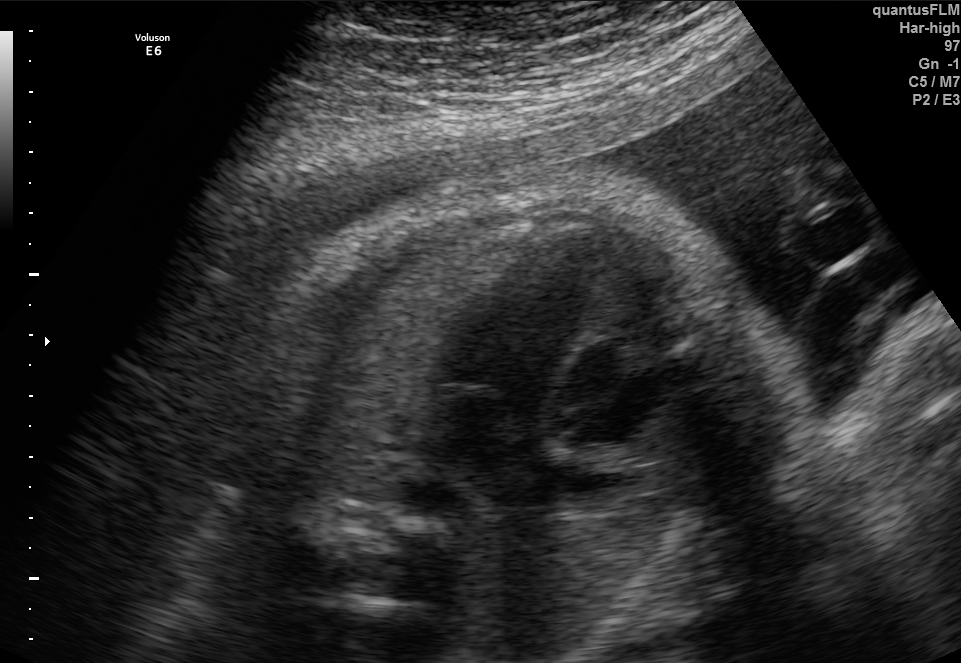
This is a 2D ultrasound frame. Does it show fetal abdomen, fetal brain, fetal femur, fetal thorax, maternal cervix, or other? If it's fetal brain and one of the three standard brain planes (trans-thalamic, trans-cerebellum, trans-ventricular), name which.

Fetal thorax